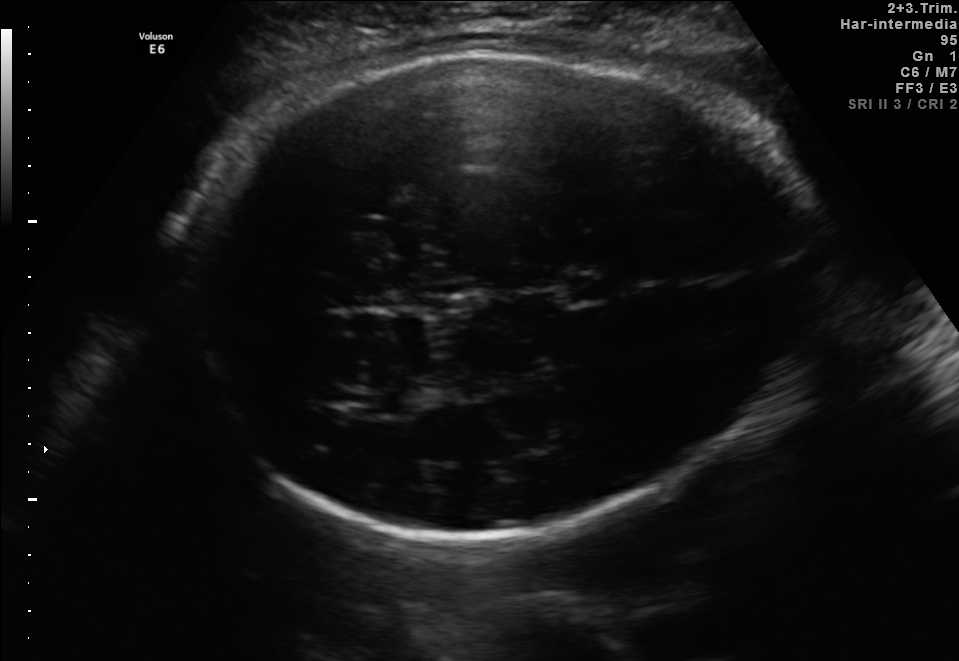
In this fetal brain, trans-thalamic plane, give the bounding box of the fetal head.

[179,54,804,545]